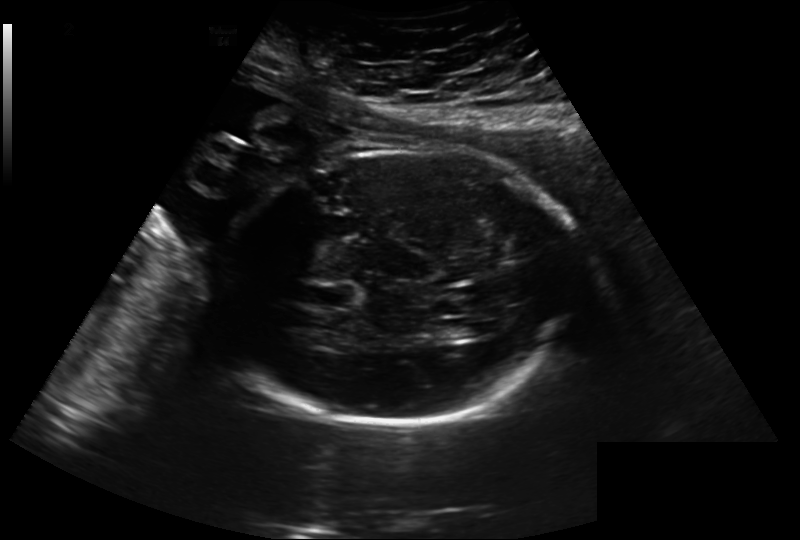
In this fetal head ultrasound, give bounding boxes for the head outline, cavum septum pellucidum (CSP), and lateral ventricle (LV), where visible. Image width: 208.3 mm.

Head: [215,150,576,423]
CSP: [309,284,356,310]
Lateral ventricle: [437,317,476,340]